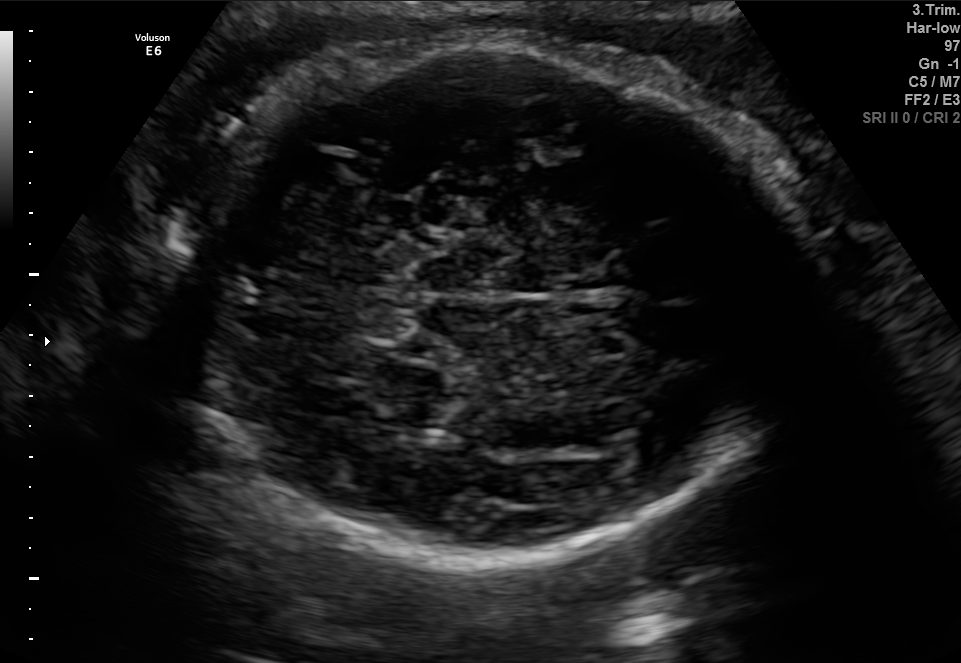
Fetal brain, trans-cerebellum plane. Locate the fetal head and, if visible, the cavum septum pellucidum (CSP) and lateral ventricle (LV). Give bounding boxes as [x1,y1,x2,y2].

Head: [175,45,796,564]